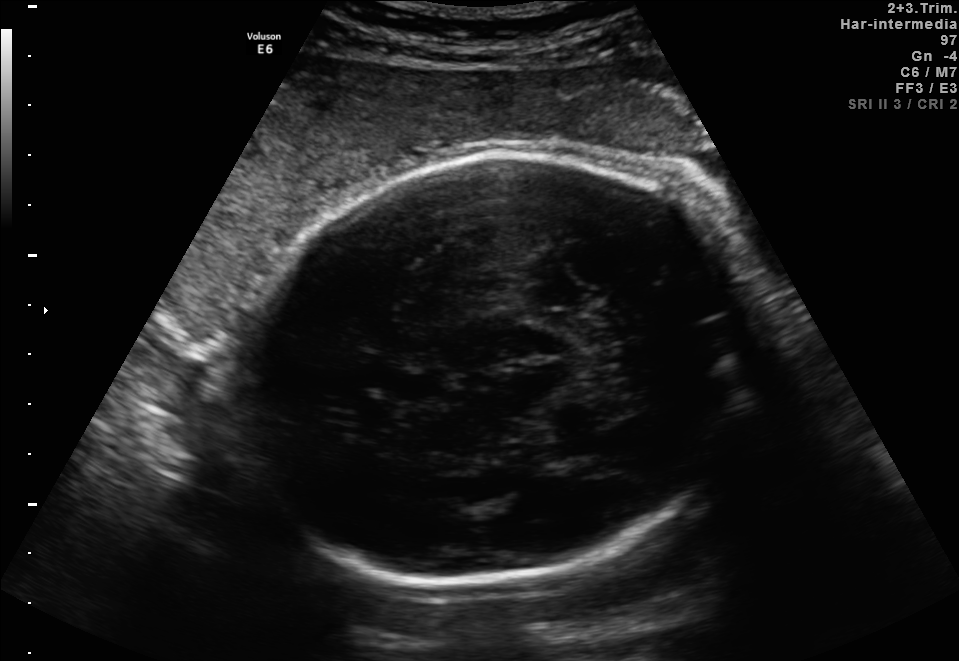
Fetal brain, trans-thalamic plane. Locate the fetal head and, if visible, the cavum septum pellucidum (CSP) and lateral ventricle (LV). Give bounding boxes as [x1,y1,x2,y2].

Head: [227,151,756,584]